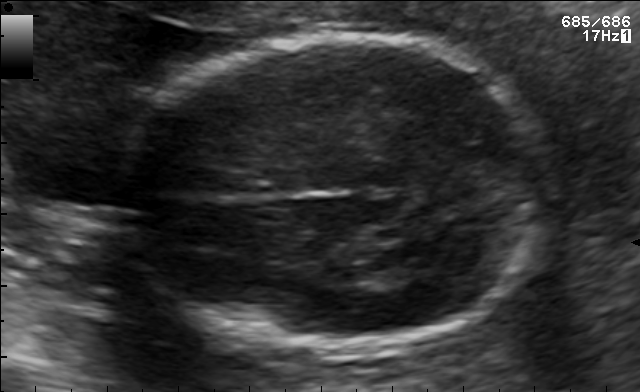
Identify the standard plane in this ultrasound image: fetal abdomen, fetal brain, fetal femur, fetal thorax, maternal cervix, or other. If it's fetal brain and one of the three standard brain planes (trans-thalamic, trans-cerebellum, trans-ventricular), name which.

Fetal brain (trans-thalamic plane)